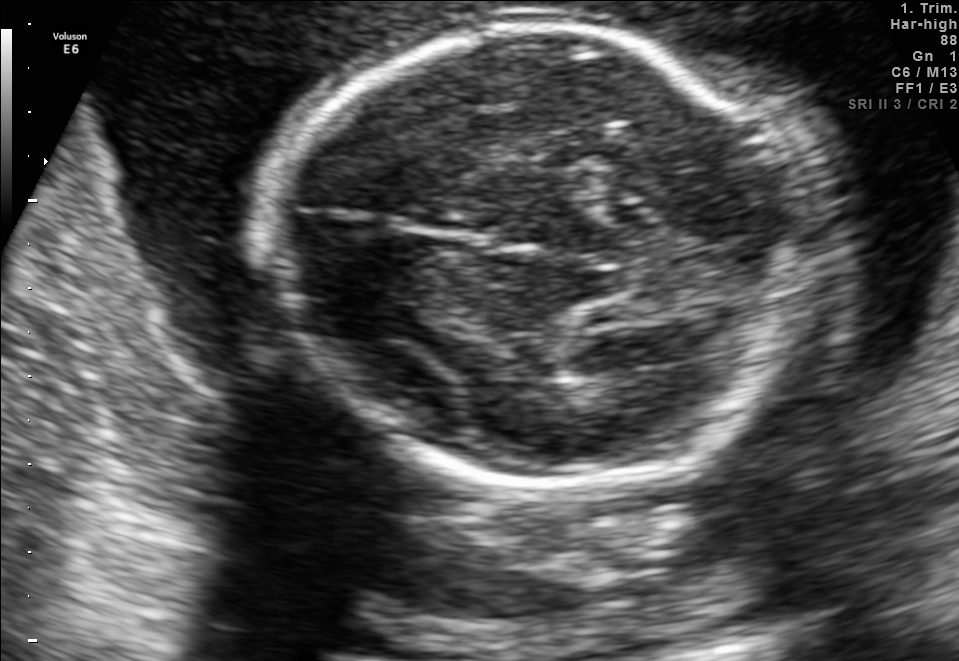
Fetal brain, trans-thalamic plane. Locate the fetal head and, if visible, the cavum septum pellucidum (CSP) and lateral ventricle (LV). Give bounding boxes as [x1,y1,x2,y2].

Head: [260,21,813,494]